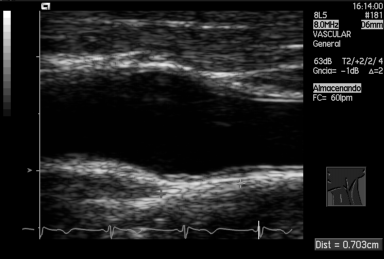
Classify this ultrasound image as one of these — fetal abdomen, fetal brain, fetal femur, fetal thorax, maternal cervix, or other. If it's fetal brain and one of the three standard brain planes (trans-thalamic, trans-cerebellum, trans-ventricular), name which.

Other